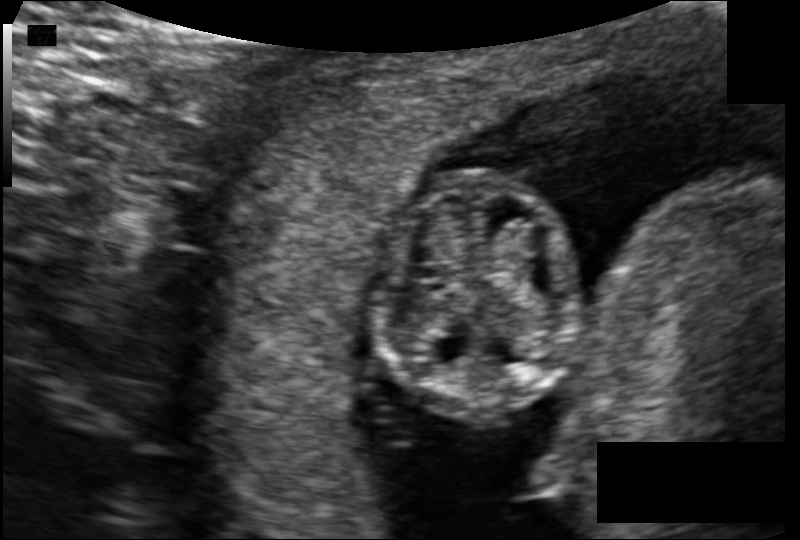
Fetal head ultrasound. Image width: 81.0 mm. Locate the fetal head.

Head: [373,172,579,414]